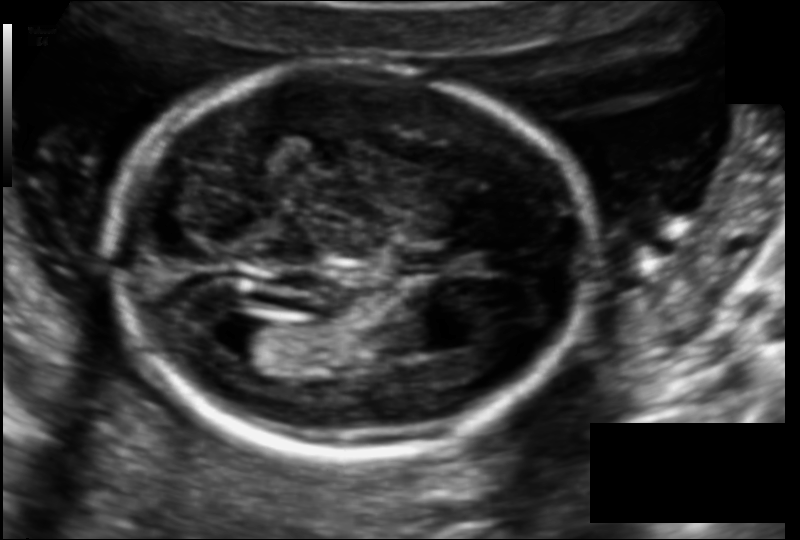
Fetal head ultrasound. Image width: 91.5 mm. Locate the fetal head and, if visible, the cavum septum pellucidum (CSP) and lateral ventricle (LV). Give bounding boxes as [x1,y1,x2,y2].

Head: [111,63,594,454]
CSP: [401,253,458,274]
Lateral ventricle: [205,307,283,366]